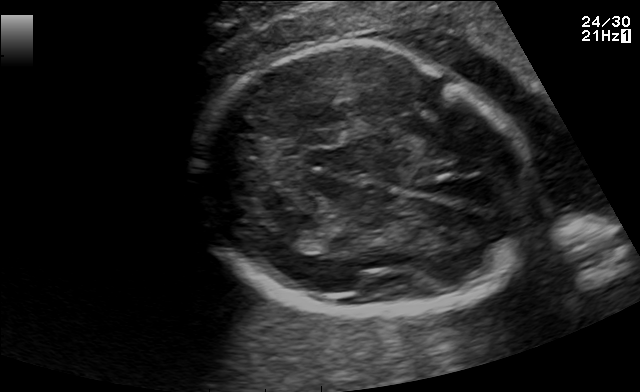
Fetal brain, trans-thalamic plane. Locate the fetal head.

Head: [196,44,535,320]